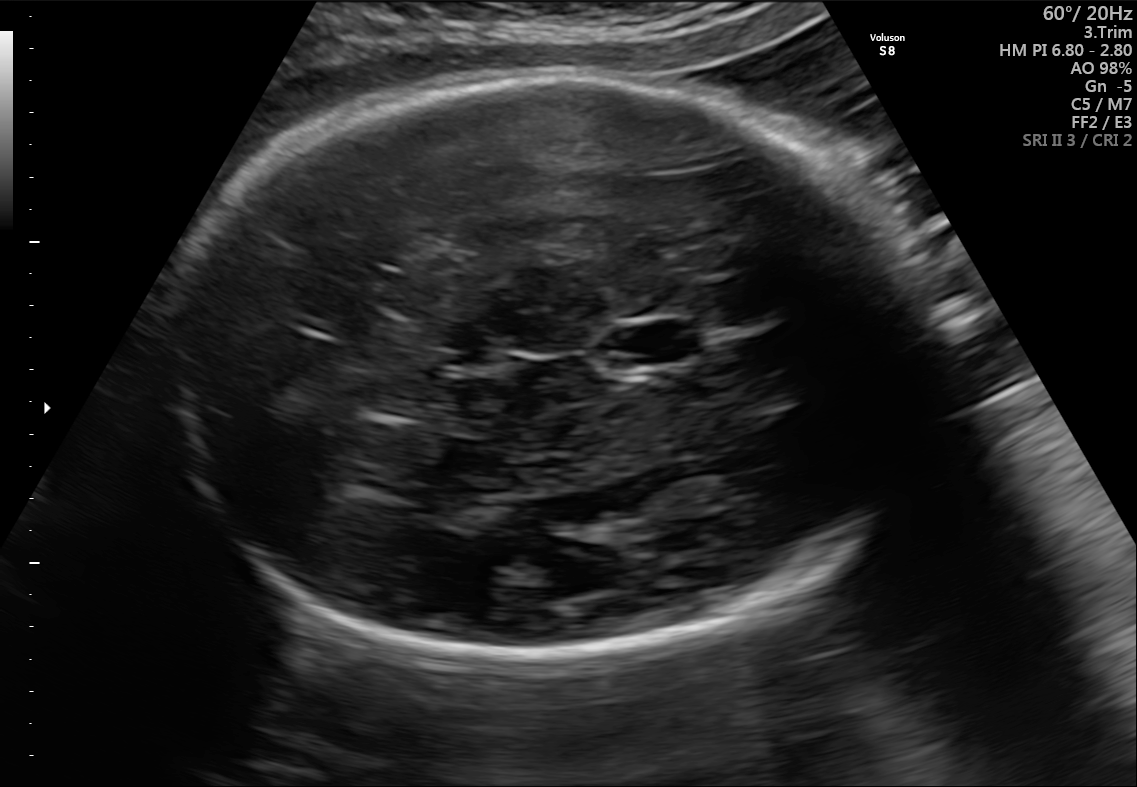
Fetal brain, trans-thalamic plane. Give [x1,y1,x2,y2] bounding boxes for each visible structure among: fetal head, CSP, LV.

Head: [155,74,944,663]
CSP: [609,317,702,369]